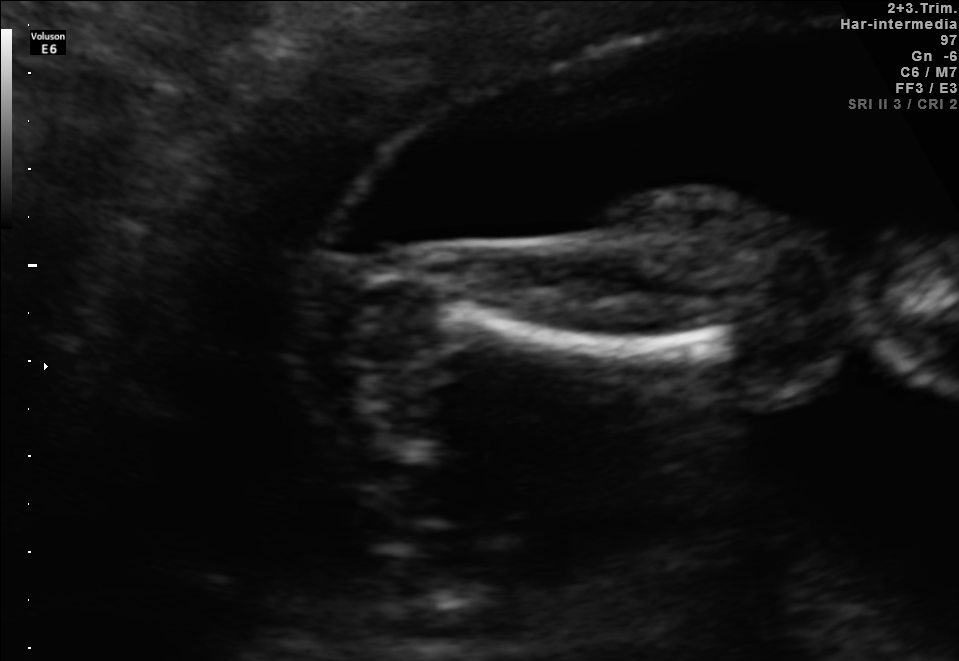
Identify the standard plane in this ultrasound image: fetal abdomen, fetal brain, fetal femur, fetal thorax, maternal cervix, or other. If it's fetal brain and one of the three standard brain planes (trans-thalamic, trans-cerebellum, trans-ventricular), name which.

Fetal femur